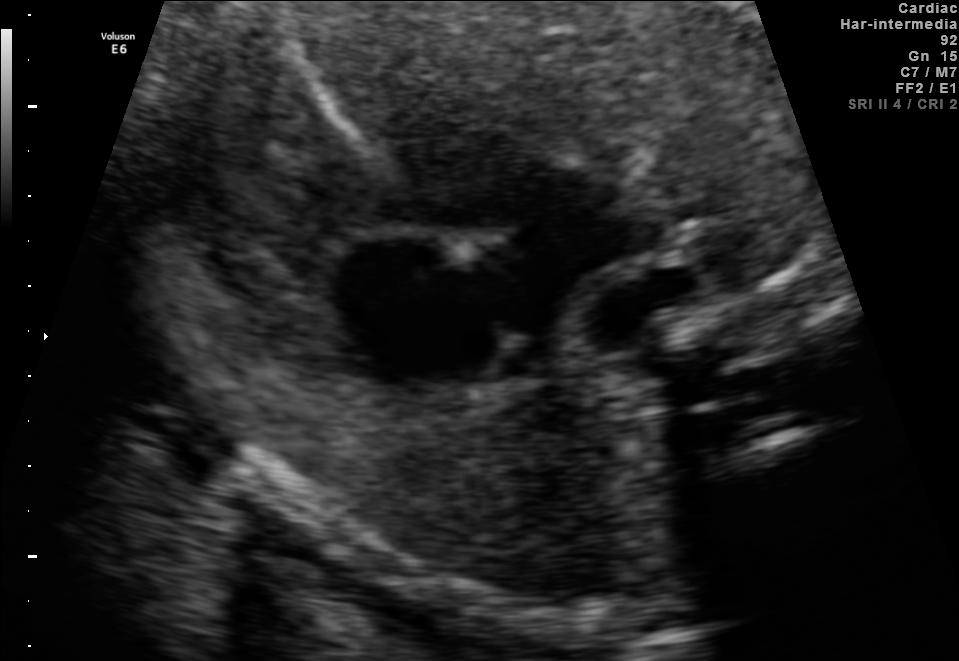
Which standard ultrasound plane is shown: fetal abdomen, fetal brain, fetal femur, fetal thorax, maternal cervix, or other? If it's fetal brain and one of the three standard brain planes (trans-thalamic, trans-cerebellum, trans-ventricular), name which.

Fetal thorax